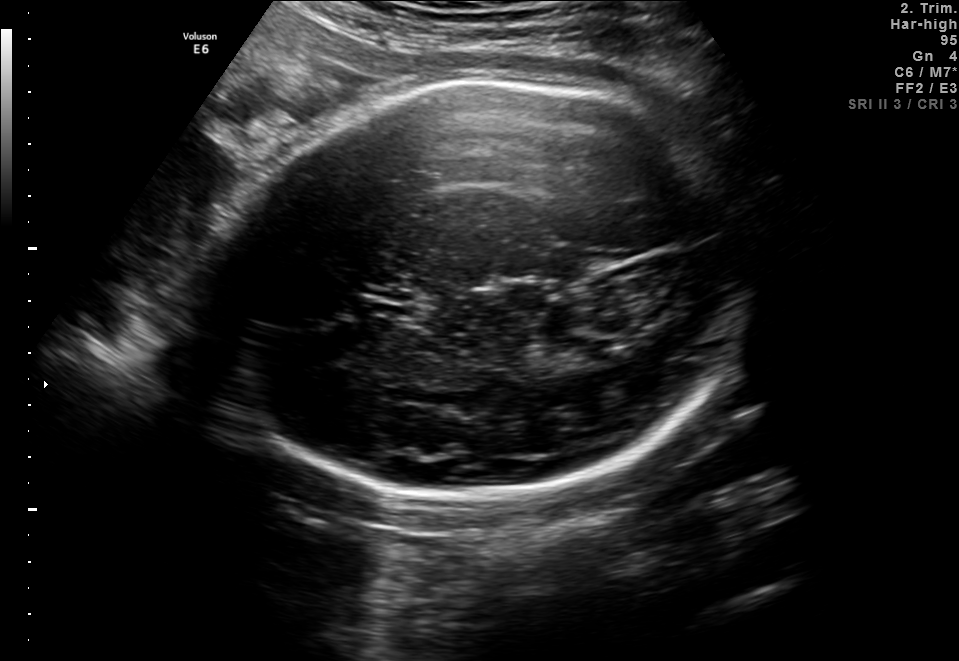
Fetal brain, trans-thalamic plane. Locate the fetal head.

Head: [204,76,753,489]